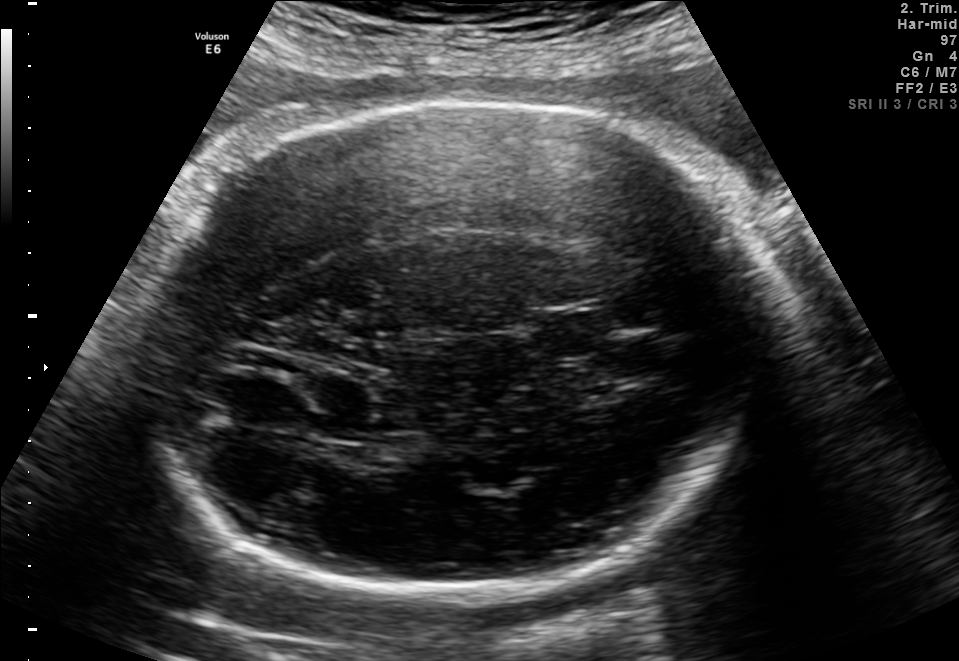
Fetal brain, trans-thalamic plane. Give [x1,y1,x2,y2] bounding boxes for each visible structure among: fetal head, CSP, LV.

Head: [136,99,769,606]
CSP: [533,309,610,359]